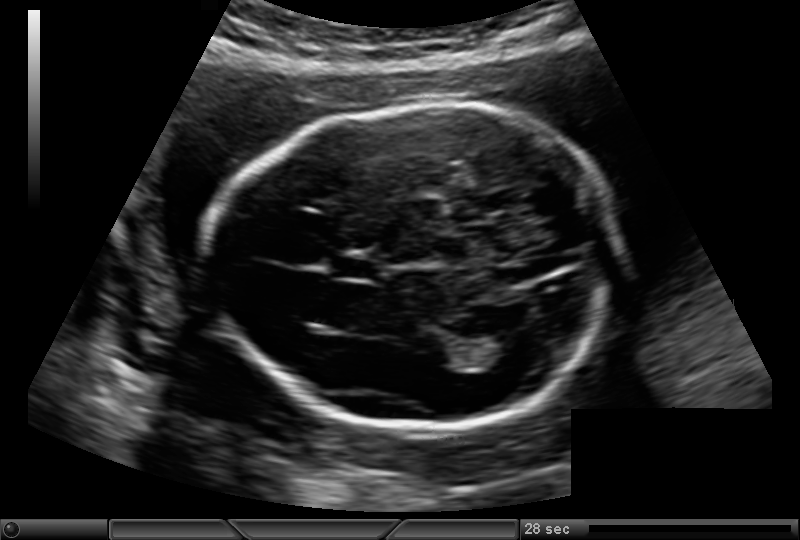
In this fetal head ultrasound, give the bounding box of the cavum septum pellucidum. Image width: 117.2 mm.

[331,255,377,282]